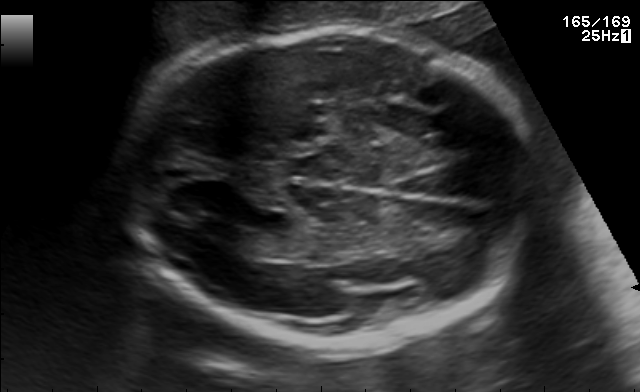
In this fetal brain, trans-ventricular plane, give the bounding box of the fetal head.

[114,23,547,350]